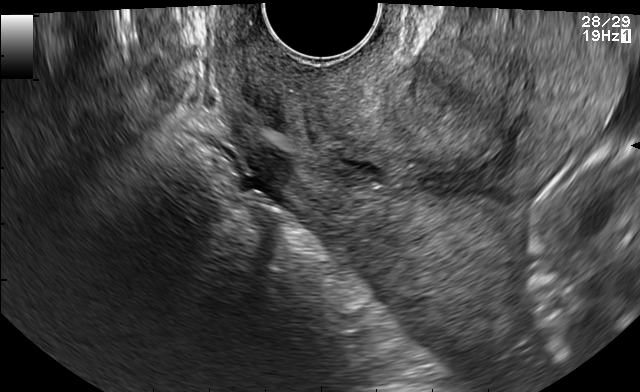
This is a 2D ultrasound frame. Does it show fetal abdomen, fetal brain, fetal femur, fetal thorax, maternal cervix, or other? If it's fetal brain and one of the three standard brain planes (trans-thalamic, trans-cerebellum, trans-ventricular), name which.

Maternal cervix